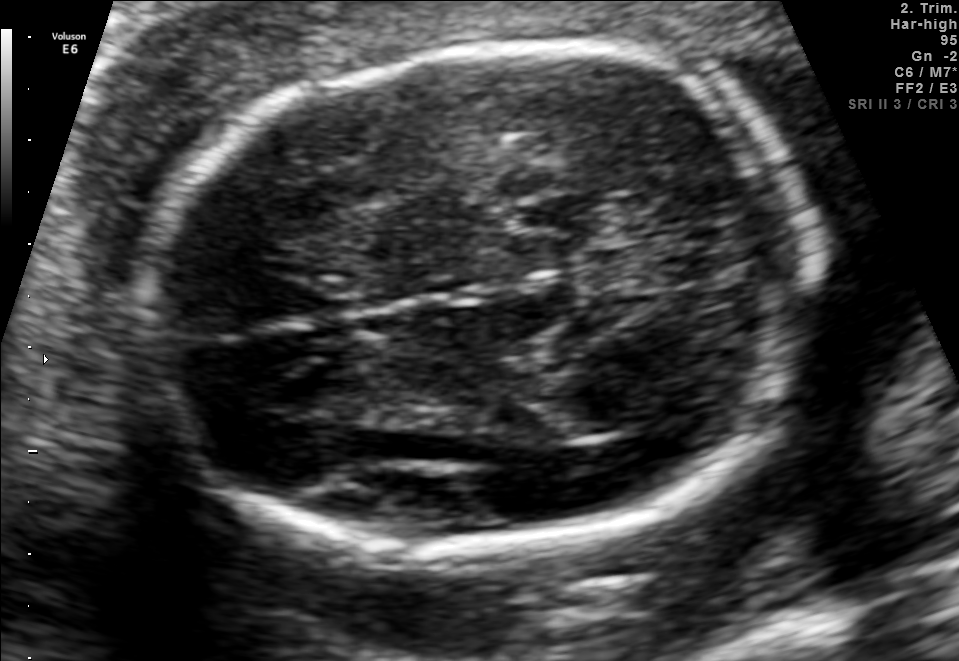
In this fetal brain, trans-thalamic plane, give the bounding box of the fetal head.

[134,47,813,548]